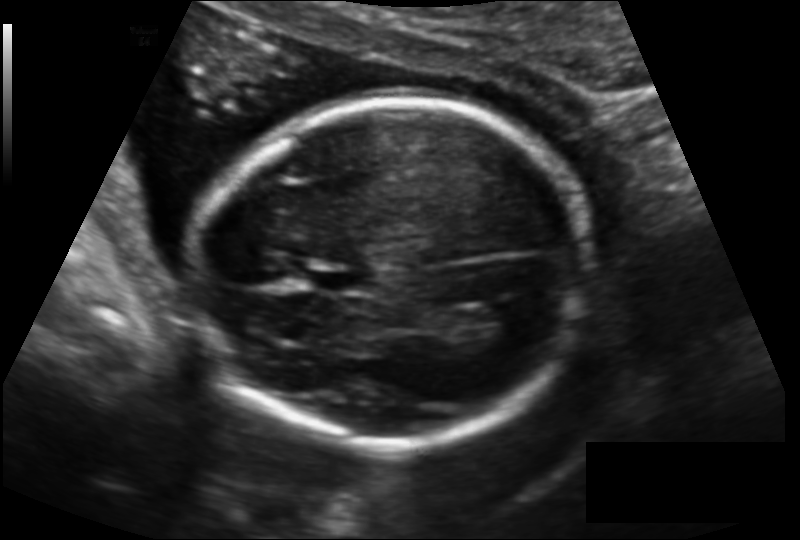
Fetal head ultrasound. Image width: 111.8 mm. Locate the fetal head.

Head: [201,99,591,444]